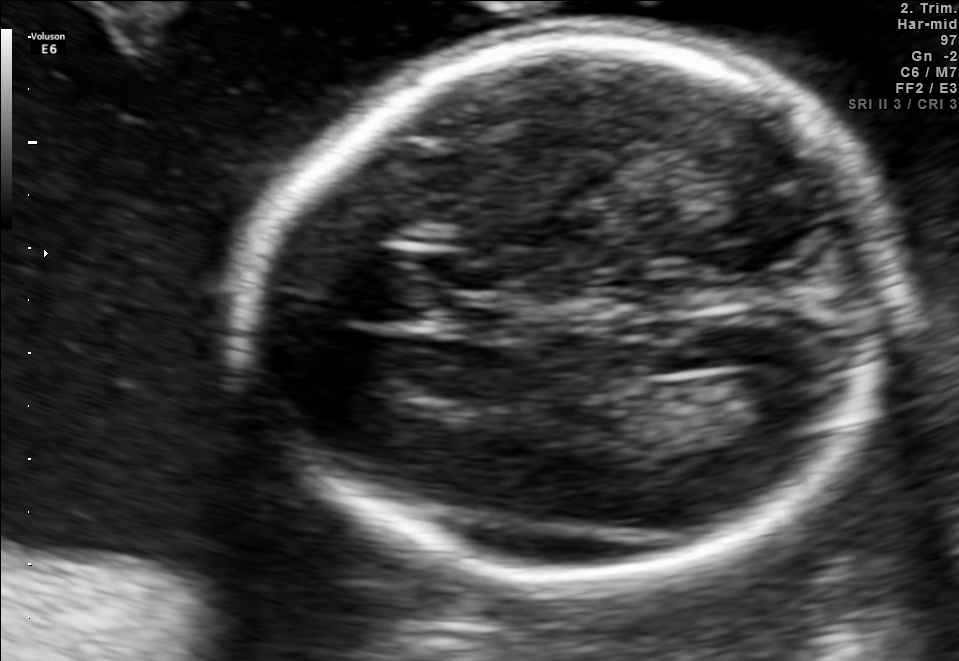
Classify this ultrasound image as one of these — fetal abdomen, fetal brain, fetal femur, fetal thorax, maternal cervix, or other. If it's fetal brain and one of the three standard brain planes (trans-thalamic, trans-cerebellum, trans-ventricular), name which.

Fetal brain (trans-ventricular plane)